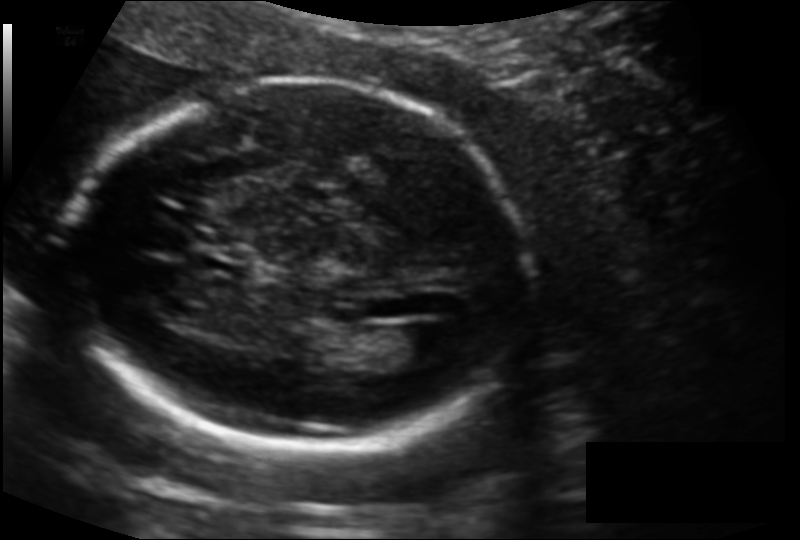
Fetal head ultrasound. Image width: 101.6 mm. Where is the lateral ventricle?

Lateral ventricle bounding box: [379,322,454,367]